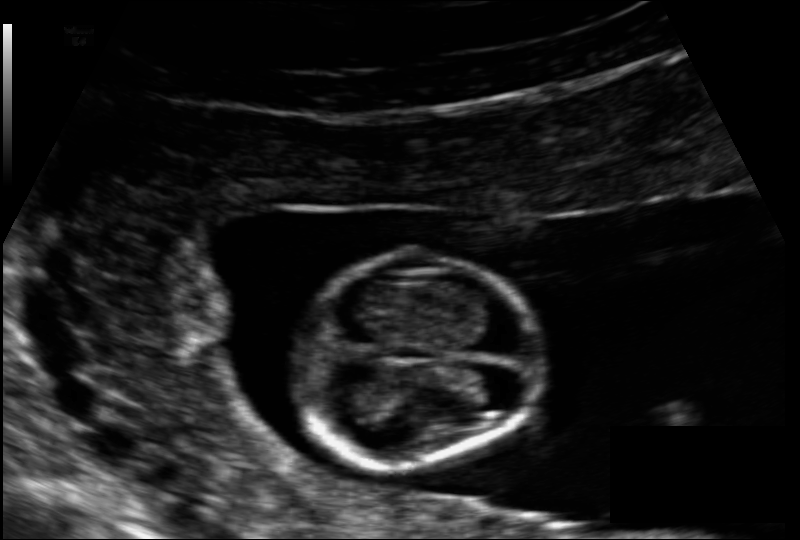
In this fetal head ultrasound, give bounding boxes for the head outline, cavum septum pellucidum (CSP), and lateral ventricle (LV), where visible. Image width: 73.0 mm.

Head: [284,251,544,471]